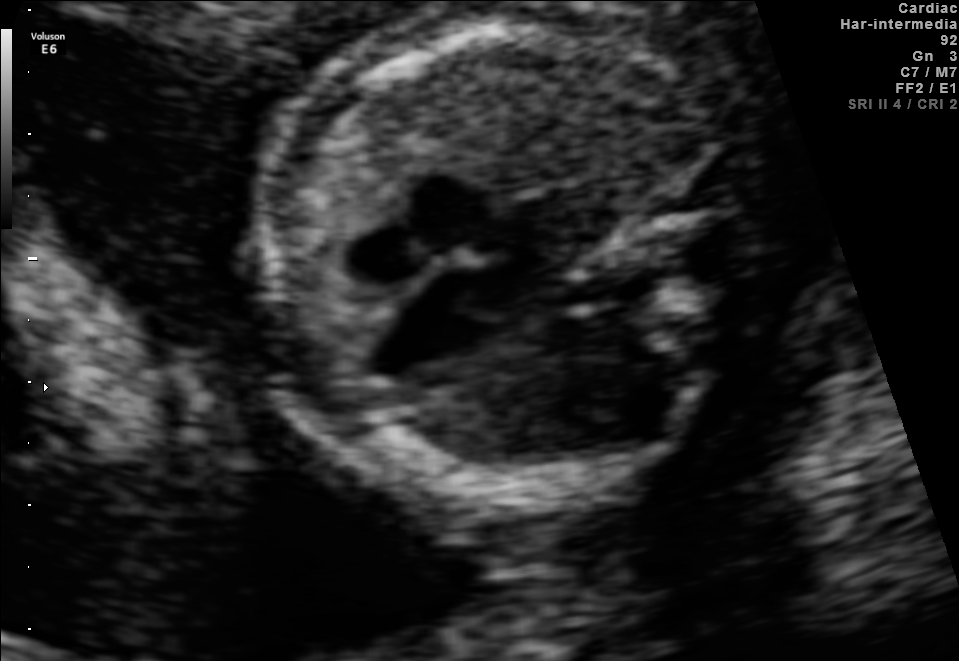
Classify this ultrasound image as one of these — fetal abdomen, fetal brain, fetal femur, fetal thorax, maternal cervix, or other. If it's fetal brain and one of the three standard brain planes (trans-thalamic, trans-cerebellum, trans-ventricular), name which.

Fetal thorax